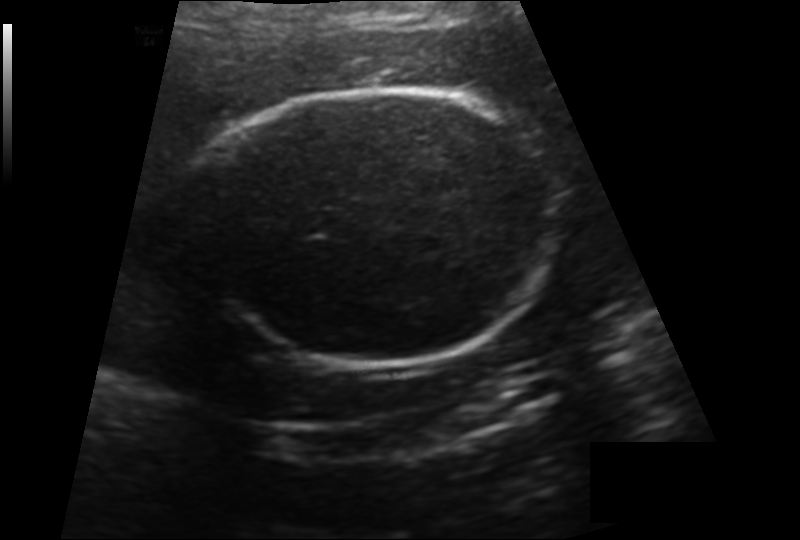
From this fetal ultrasound, estimate the head circumference (image width 133.0 mm).

Head circumference: 176.3 mm.